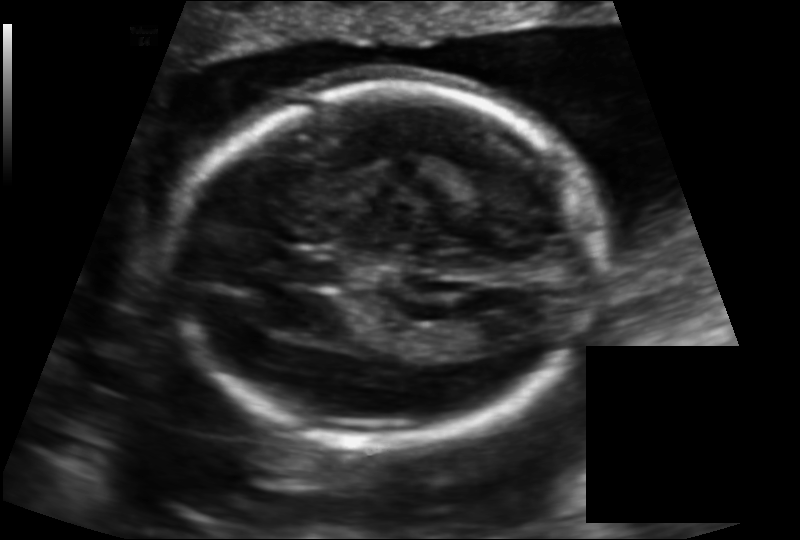
Estimate the fetal head circumference from this 2D ultrasound.

Head circumference: 171.1 mm (image width 106.6 mm).